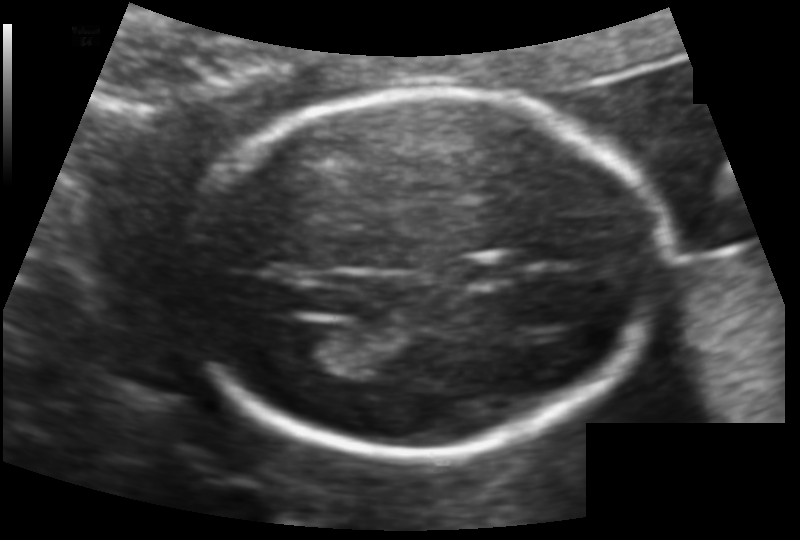
Fetal head ultrasound. Image width: 90.1 mm. Locate the lateral ventricle.

Lateral ventricle: [276,318,351,371]